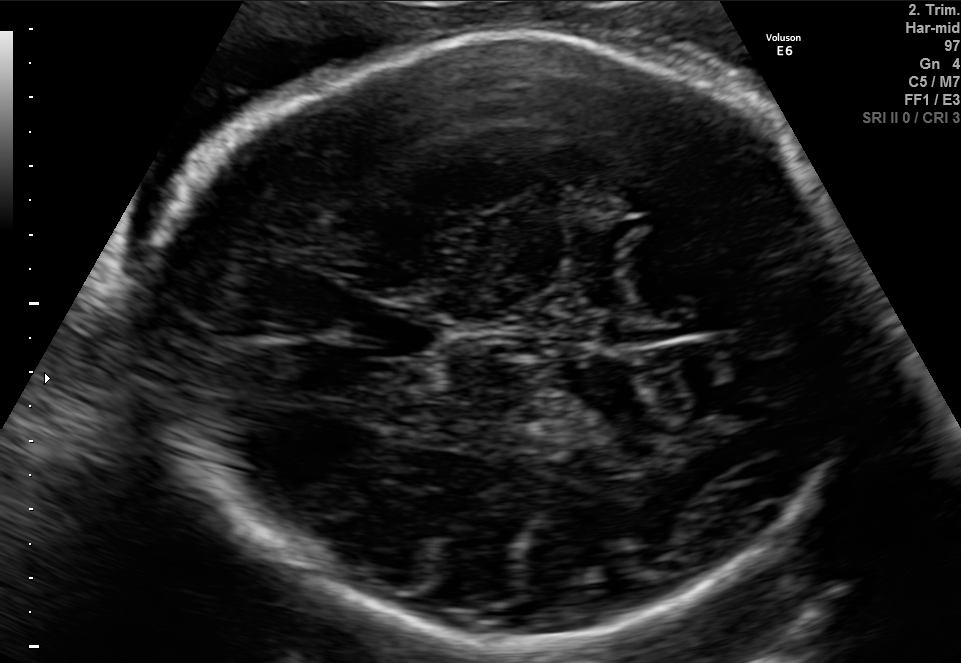
In this fetal brain, trans-thalamic plane, give the bounding box of the fetal head.

[148,31,861,648]